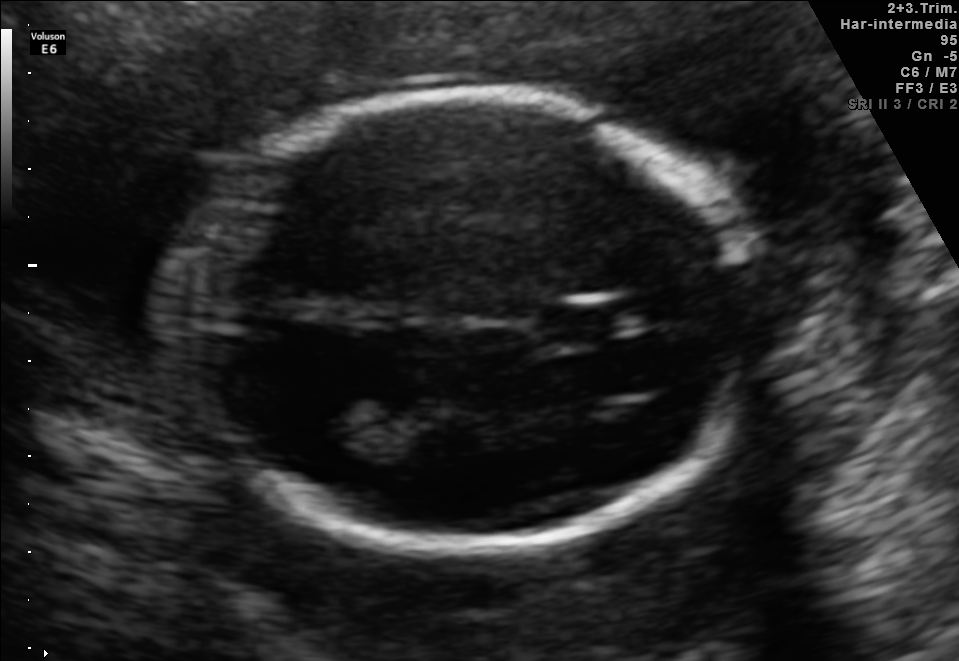
Fetal brain, trans-thalamic plane. Locate the fetal head.

Head: [180,93,757,556]